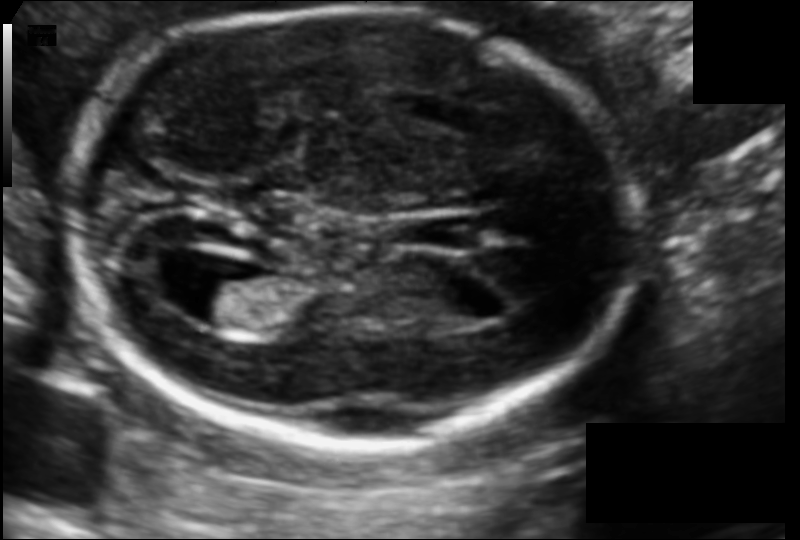
Estimate the fetal head circumference from this 2D ultrasound. Image width: 83.9 mm.

Head circumference: 171.0 mm.